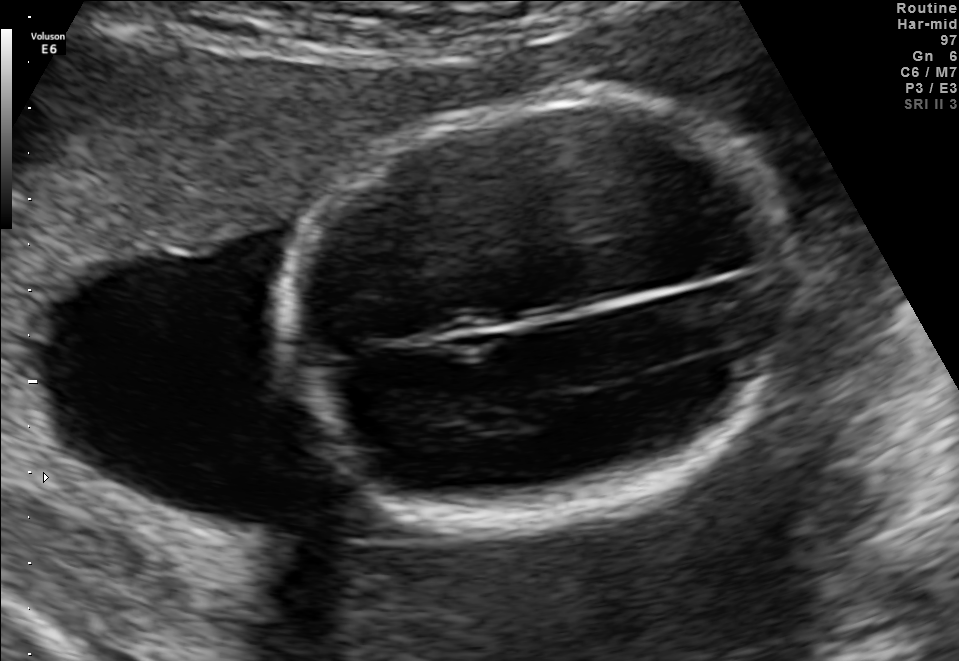
Fetal brain, trans-thalamic plane. Give [x1,y1,x2,y2] bounding boxes for each visible structure among: fetal head, CSP, LV.

Head: [291,103,790,518]